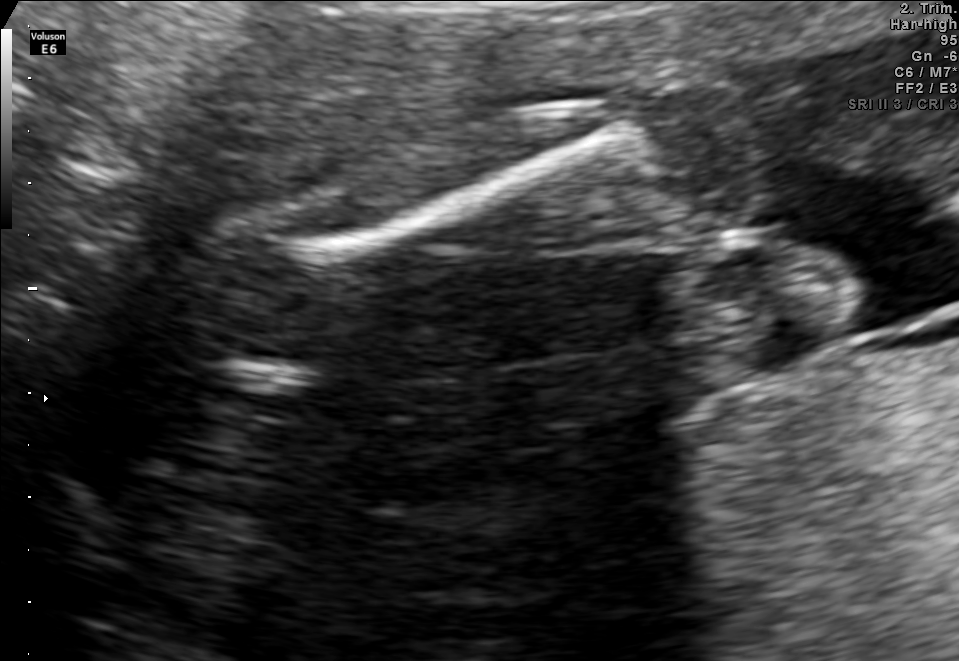
Which standard ultrasound plane is shown: fetal abdomen, fetal brain, fetal femur, fetal thorax, maternal cervix, or other? If it's fetal brain and one of the three standard brain planes (trans-thalamic, trans-cerebellum, trans-ventricular), name which.

Fetal femur